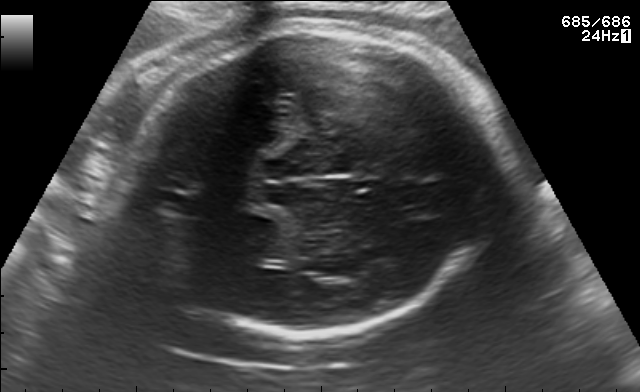
Fetal brain, trans-thalamic plane. Give [x1,y1,x2,y2] bounding boxes for each visible structure among: fetal head, CSP, LV.

Head: [128,24,501,334]